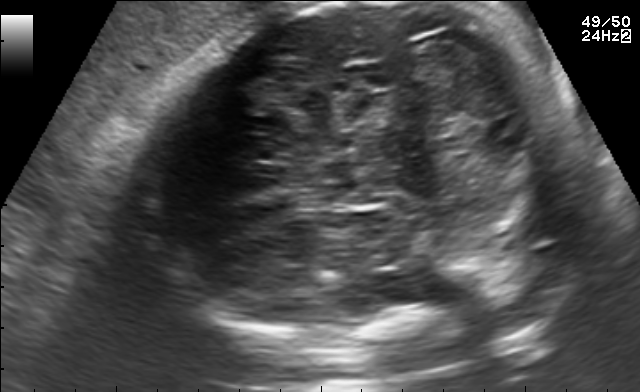
In this fetal brain, trans-cerebellum plane, give the bounding box of the fetal head.

[135,1,587,345]